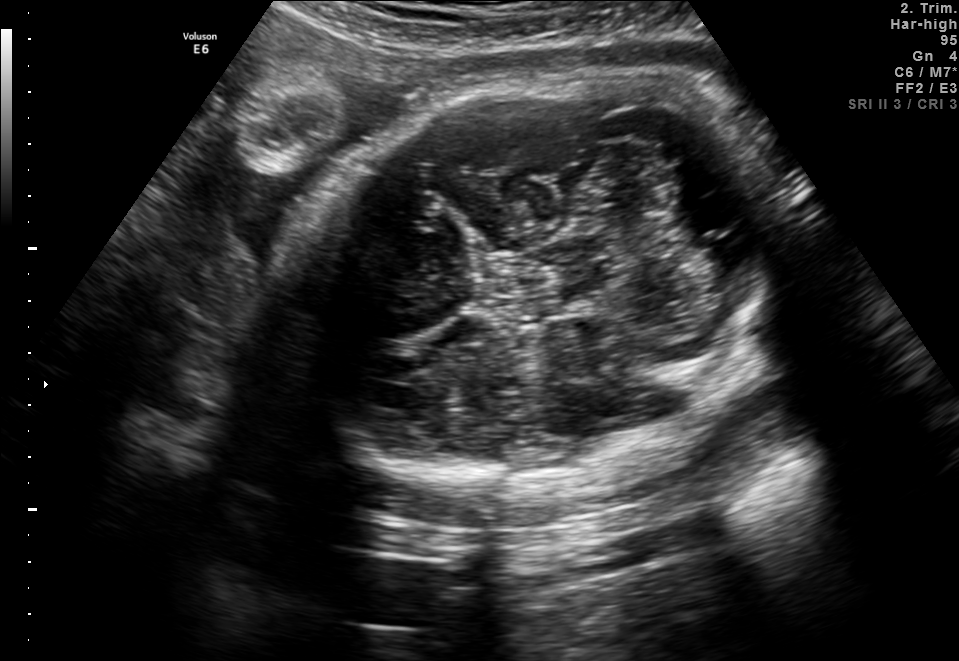
In this fetal brain, trans-cerebellum plane, give the bounding box of the fetal head.

[286,73,805,490]